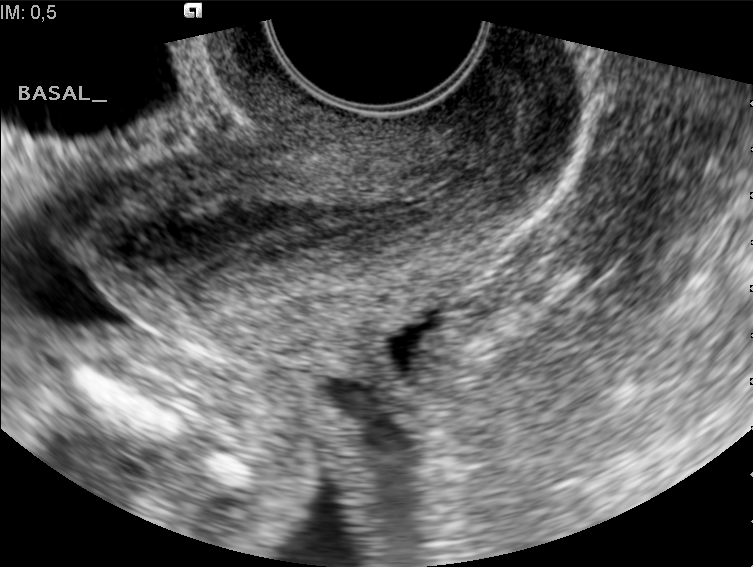
Which standard ultrasound plane is shown: fetal abdomen, fetal brain, fetal femur, fetal thorax, maternal cervix, or other? If it's fetal brain and one of the three standard brain planes (trans-thalamic, trans-cerebellum, trans-ventricular), name which.

Maternal cervix